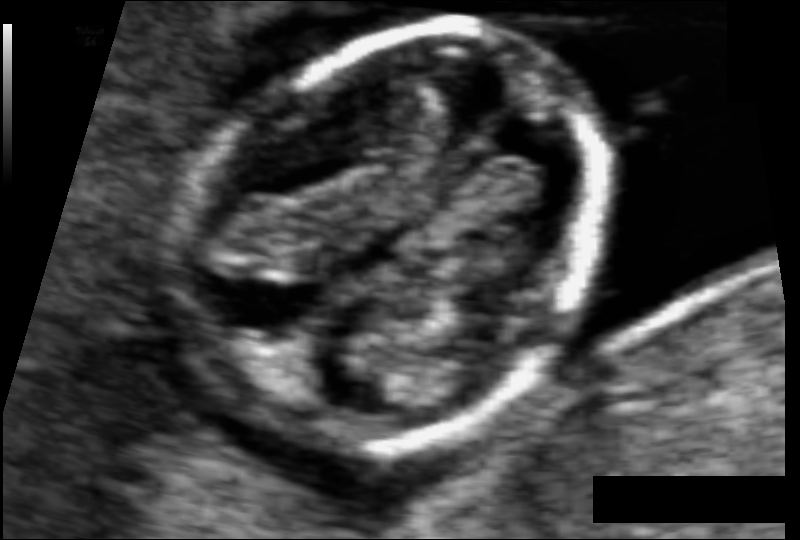
Fetal head ultrasound. Image width: 47.6 mm. Give [x1,y1,x2,y2] bounding boxes for each visible structure among: fetal head, CSP, LV.

Head: [189,29,610,448]